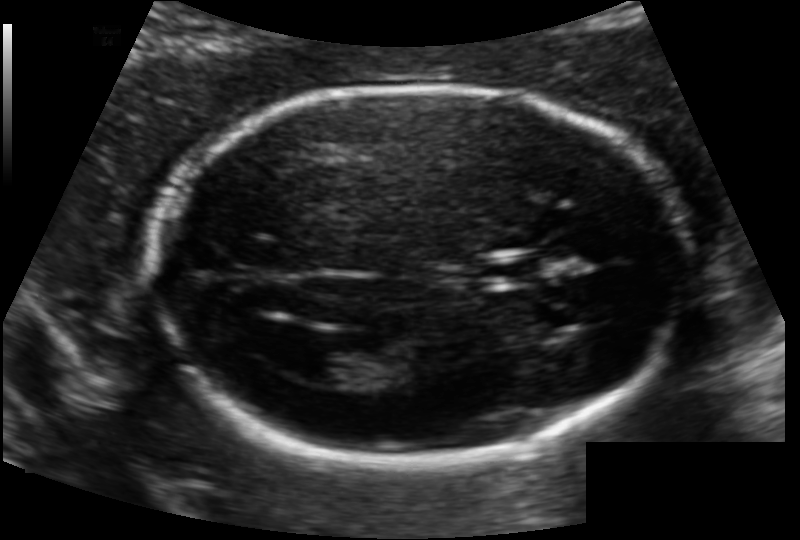
In this fetal head ultrasound, give the bounding box of the fetal head. Image width: 94.1 mm.

[150,86,688,457]